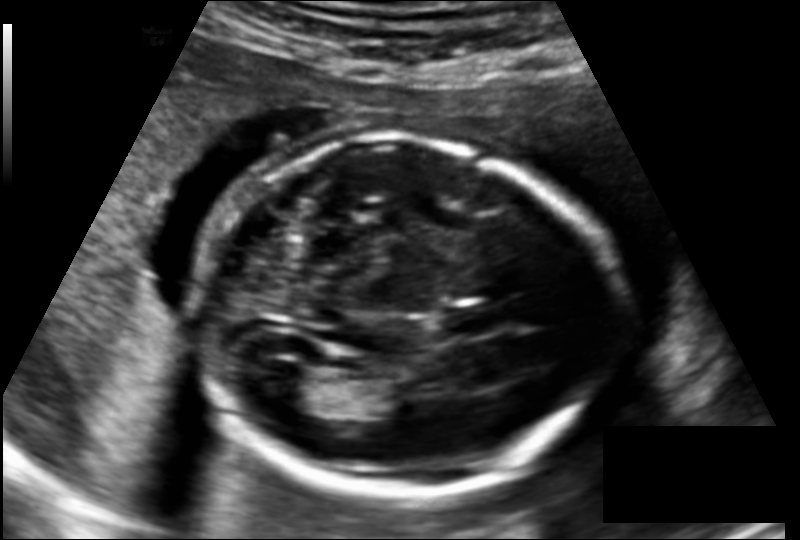
Fetal head ultrasound. Image width: 115.9 mm. Locate the fetal head and, if visible, the cavum septum pellucidum (CSP) and lateral ventricle (LV). Give bounding boxes as [x1,y1,x2,y2].

Head: [196,141,621,498]
CSP: [439,302,504,341]
Lateral ventricle: [257,359,321,410]